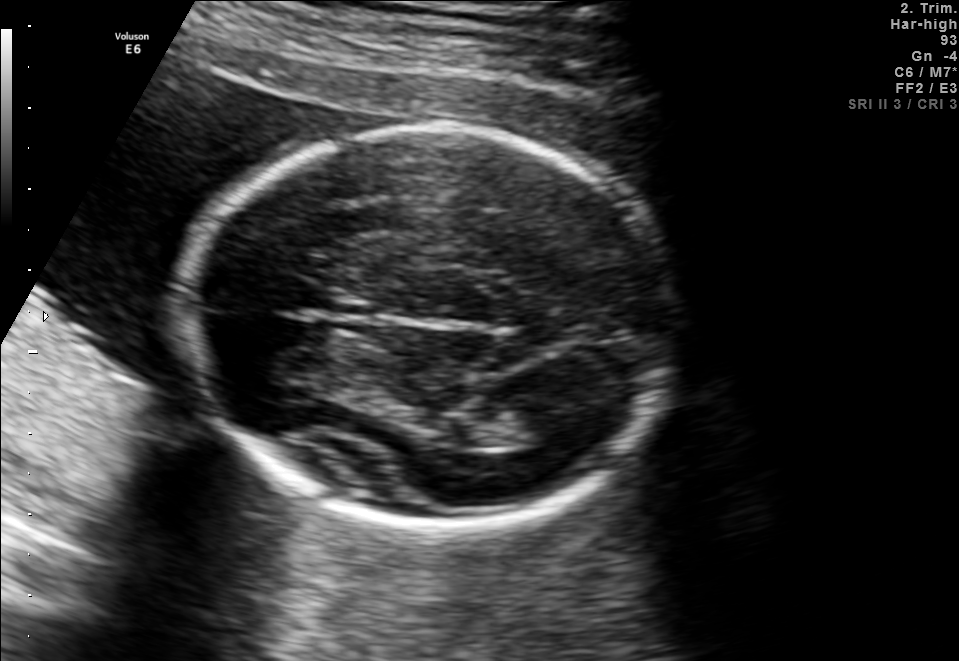
Fetal brain, trans-thalamic plane. Where is the lateral ventricle?

Lateral ventricle bounding box: [490,405,578,450]